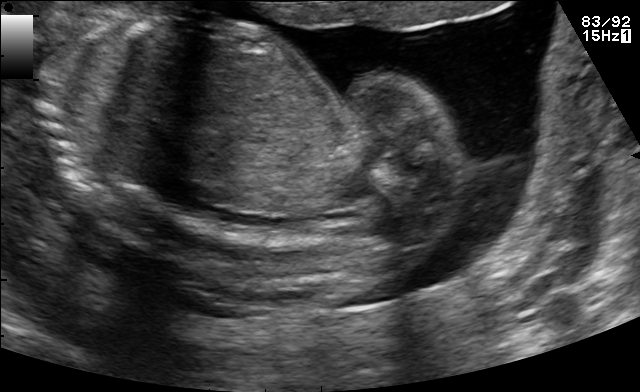
Which standard ultrasound plane is shown: fetal abdomen, fetal brain, fetal femur, fetal thorax, maternal cervix, or other? If it's fetal brain and one of the three standard brain planes (trans-thalamic, trans-cerebellum, trans-ventricular), name which.

Other